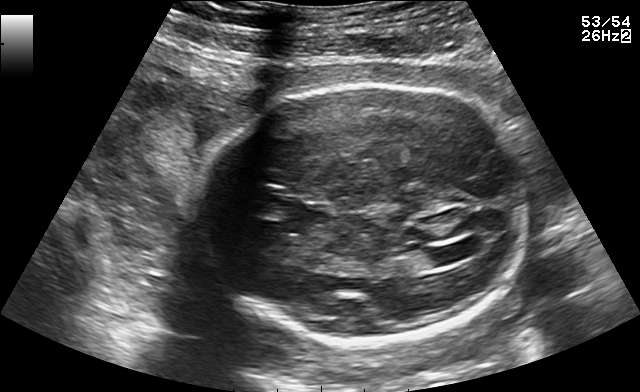
Fetal brain, trans-ventricular plane. Where is the lateral ventricle?

Lateral ventricle bounding box: [428,239,473,268]